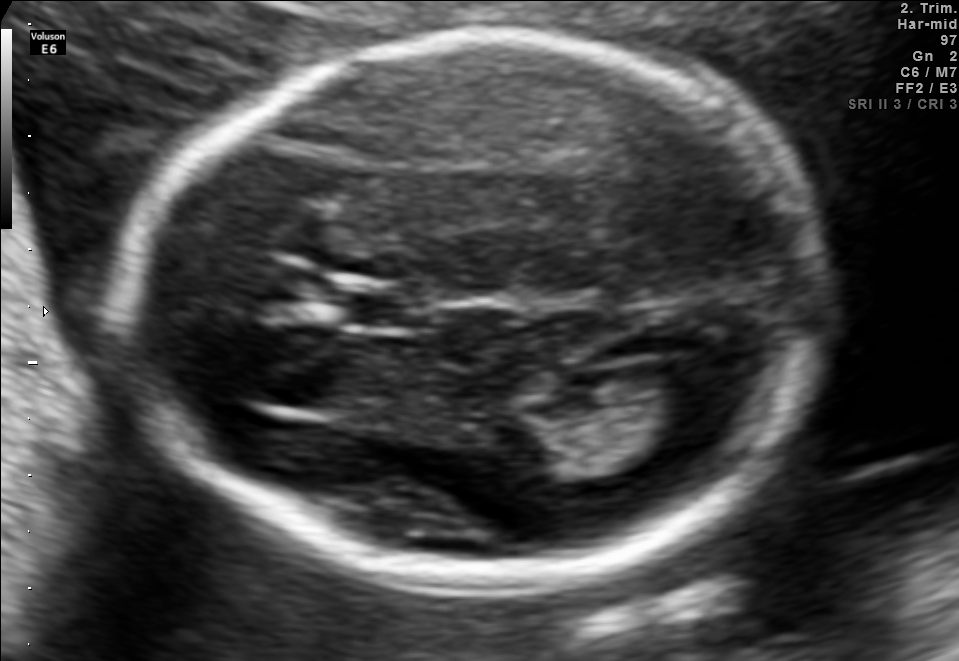
Fetal brain, trans-ventricular plane. Give [x1,y1,x2,y2] bounding boxes for each visible structure among: fetal head, CSP, LV.

Head: [131,22,840,589]
CSP: [349,291,428,329]